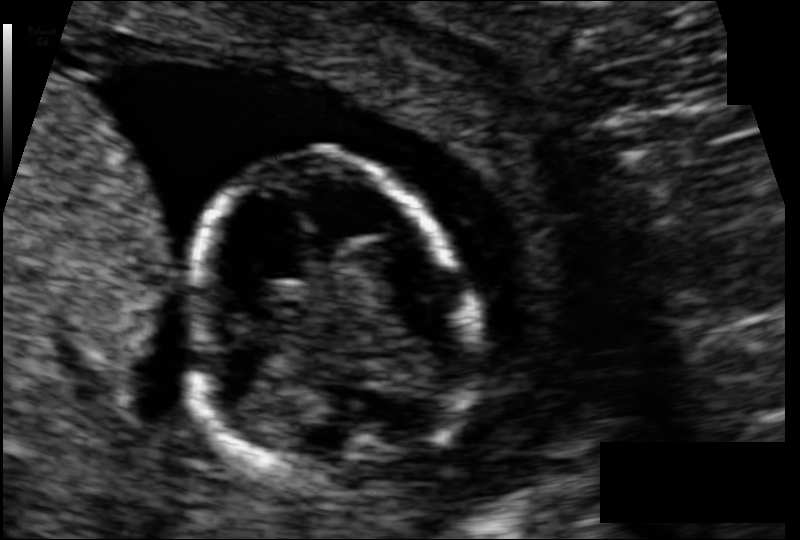
In this fetal head ultrasound, give the bounding box of the fetal head. Image width: 60.7 mm.

[192,154,466,487]